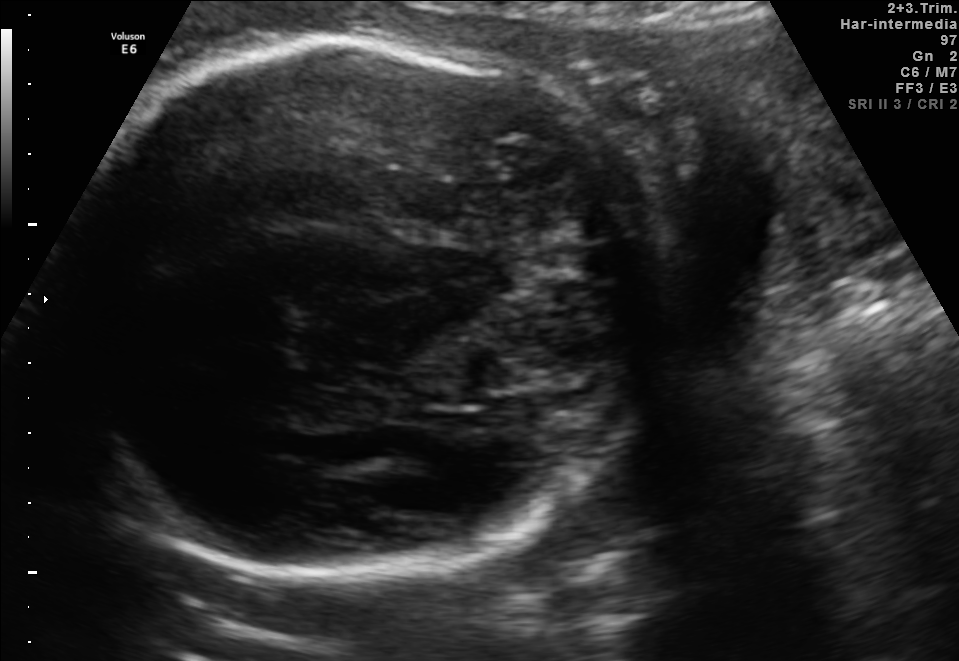
Fetal brain, trans-thalamic plane. Where is the fetal head?

Head bounding box: [61,35,672,574]